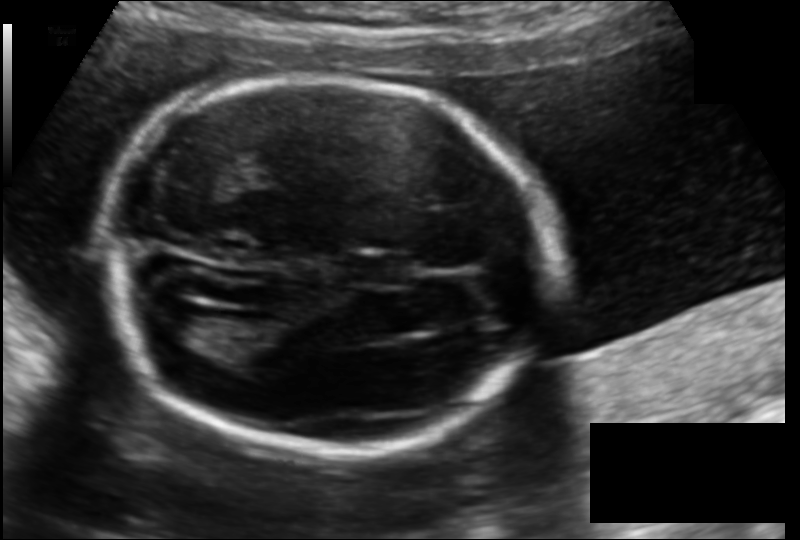
Estimate the fetal head circumference from this 2D ultrasound. Image width: 107.8 mm.

Head circumference: 180.9 mm.